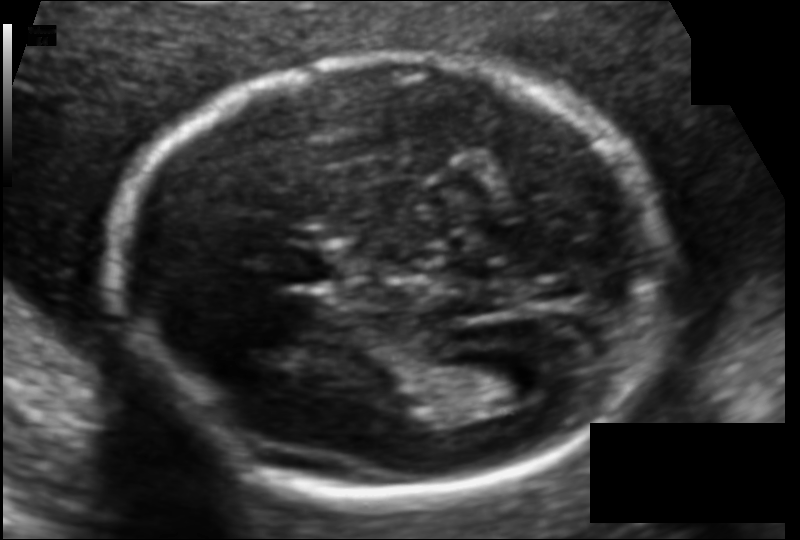
Estimate the fetal head circumference from this 2D ultrasound. Image width: 83.5 mm.

Head circumference: 166.9 mm.